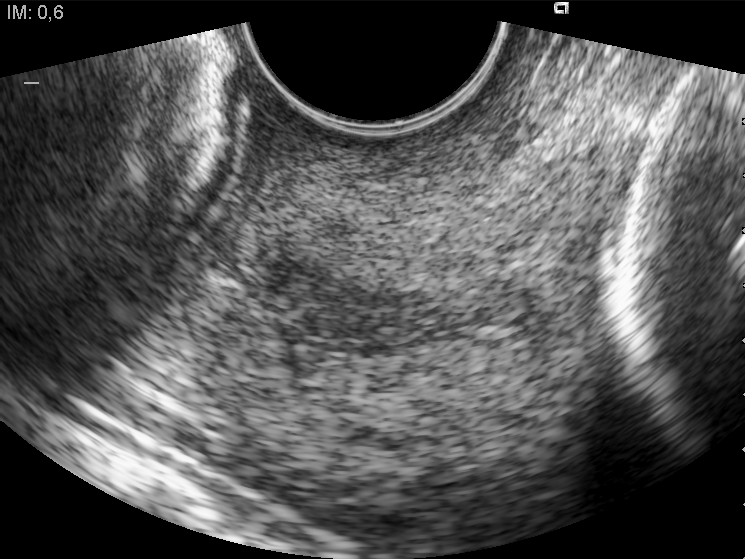
This is a 2D ultrasound frame. Does it show fetal abdomen, fetal brain, fetal femur, fetal thorax, maternal cervix, or other? If it's fetal brain and one of the three standard brain planes (trans-thalamic, trans-cerebellum, trans-ventricular), name which.

Maternal cervix